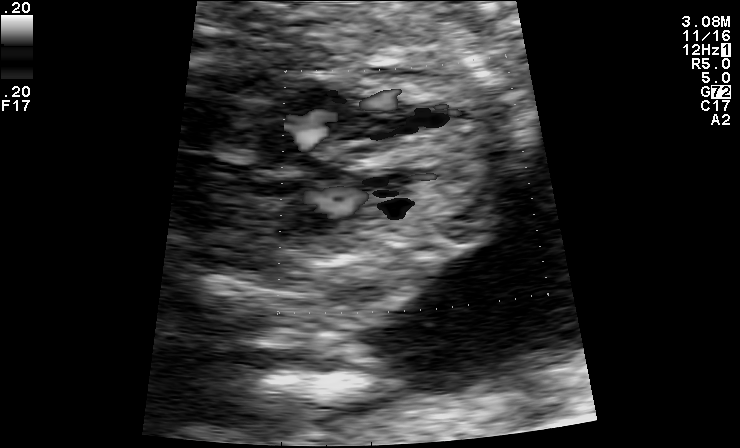
Which standard ultrasound plane is shown: fetal abdomen, fetal brain, fetal femur, fetal thorax, maternal cervix, or other? If it's fetal brain and one of the three standard brain planes (trans-thalamic, trans-cerebellum, trans-ventricular), name which.

Other